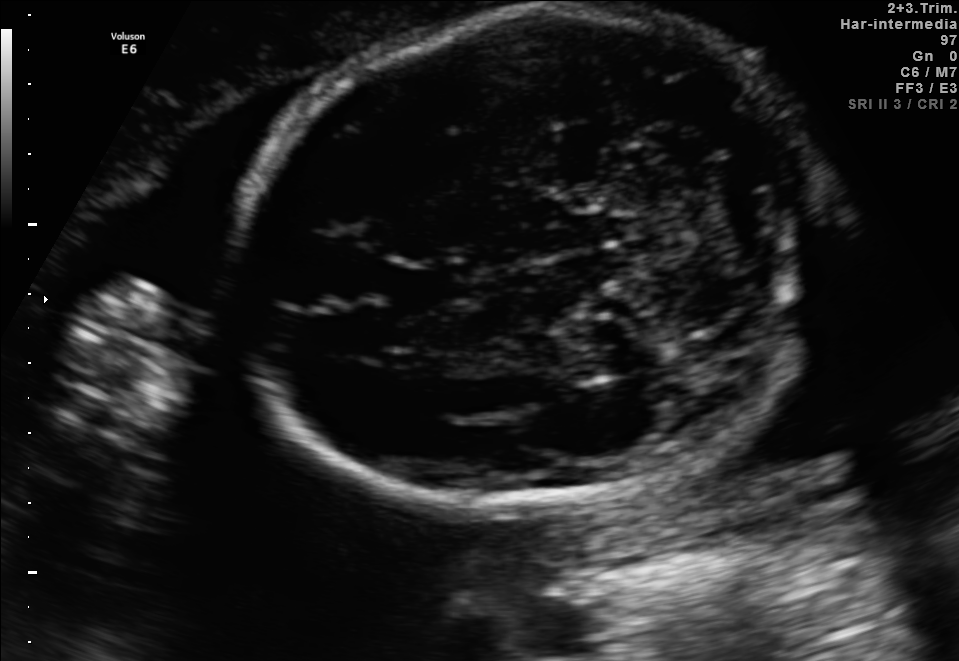
Fetal brain, trans-cerebellum plane. Where is the fetal head?

Head bounding box: [234,10,827,507]